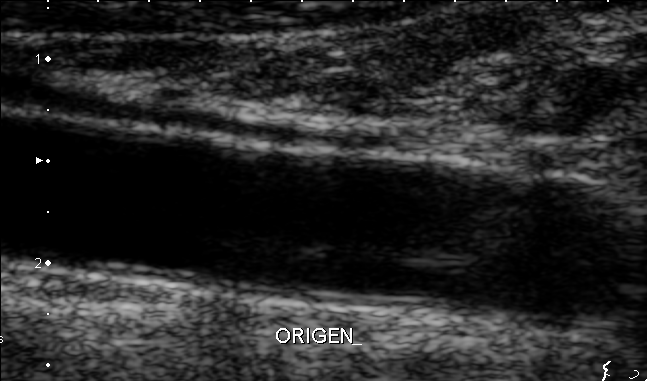
This is a 2D ultrasound frame. Does it show fetal abdomen, fetal brain, fetal femur, fetal thorax, maternal cervix, or other? If it's fetal brain and one of the three standard brain planes (trans-thalamic, trans-cerebellum, trans-ventricular), name which.

Other